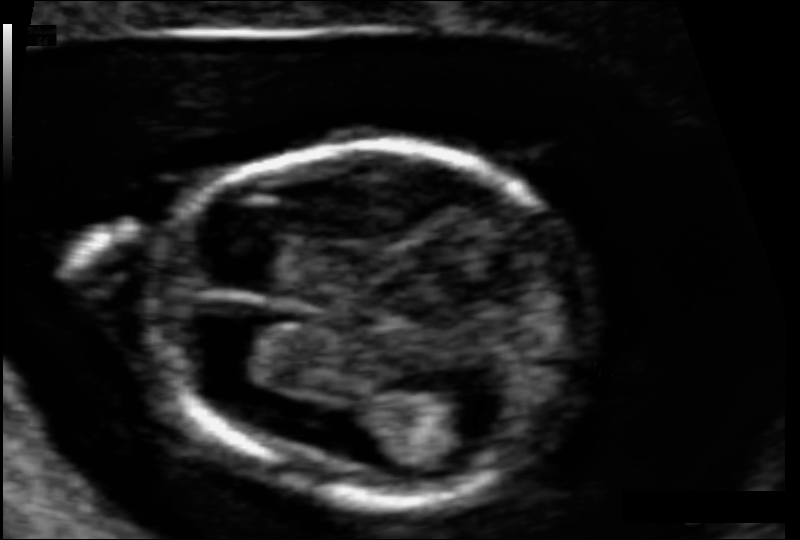
Fetal head ultrasound. Image width: 50.1 mm. Where is the fetal head?

Head bounding box: [149,145,592,502]